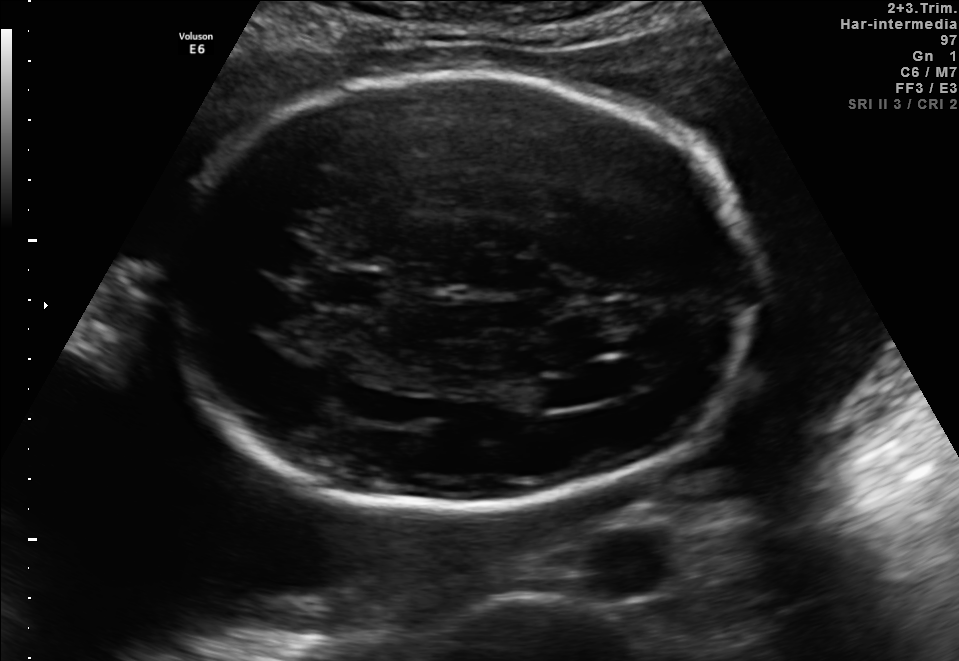
Fetal brain, trans-ventricular plane. Locate the cavum septum pellucidum.

CSP: [314,267,377,308]